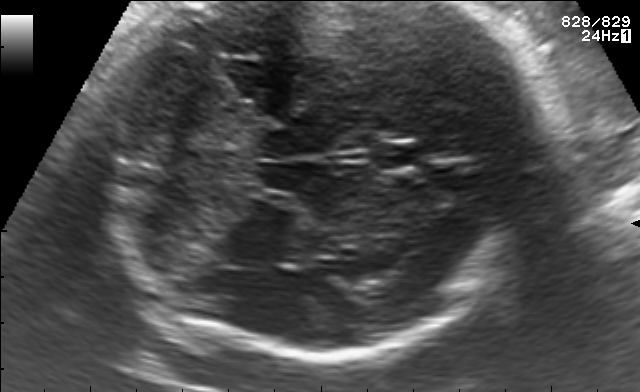
Classify this ultrasound image as one of these — fetal abdomen, fetal brain, fetal femur, fetal thorax, maternal cervix, or other. If it's fetal brain and one of the three standard brain planes (trans-thalamic, trans-cerebellum, trans-ventricular), name which.

Fetal brain (trans-cerebellum plane)